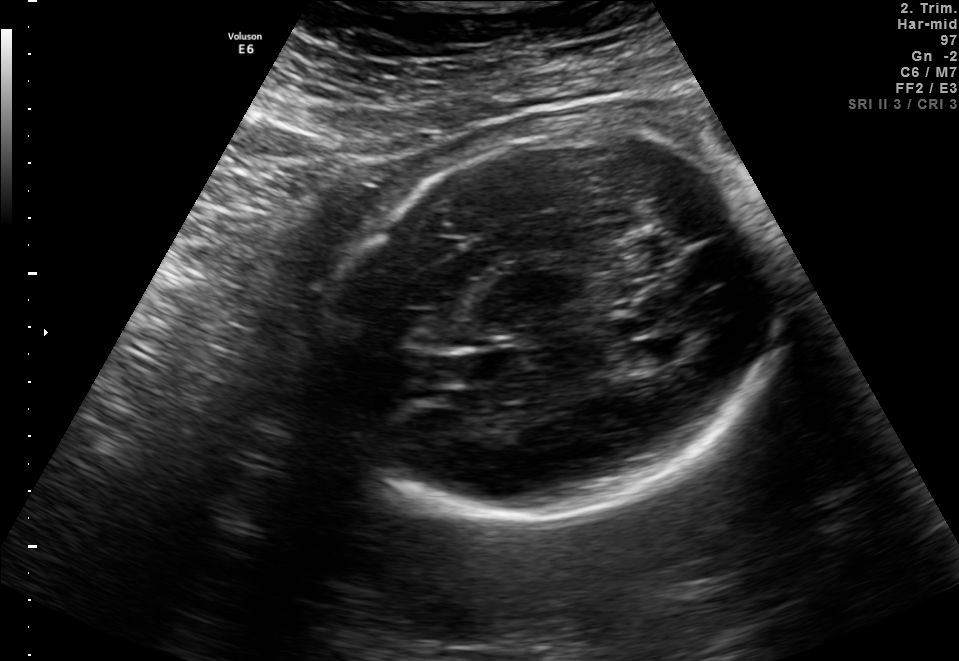
In this fetal brain, trans-ventricular plane, give bounding boxes for the head outline, cavum septum pellucidum (CSP), and lateral ventricle (LV), where visible.

Head: [317,127,790,526]